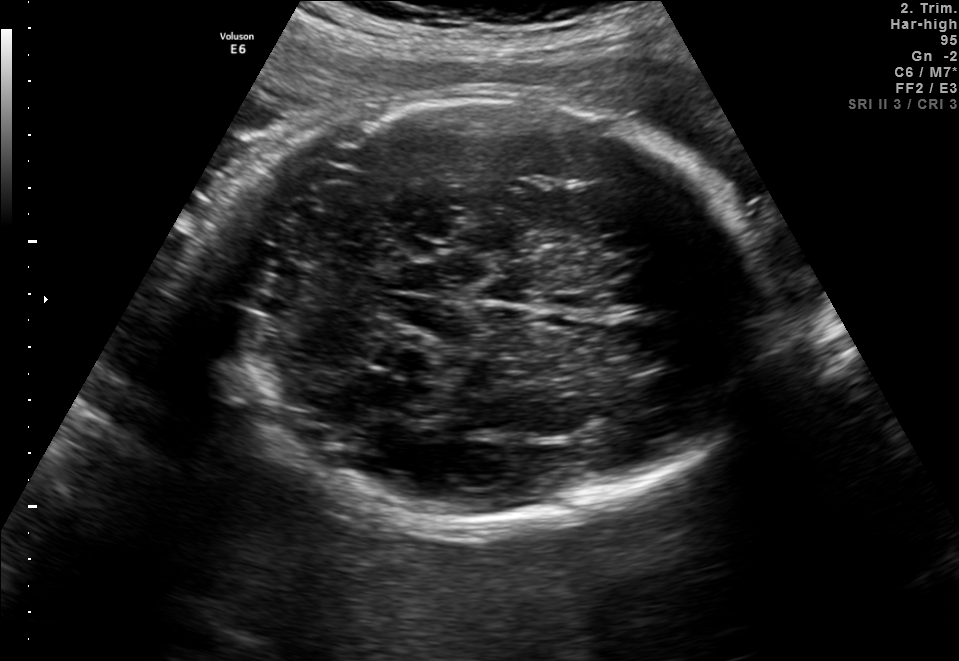
Fetal brain, trans-cerebellum plane. Where is the fetal head?

Head bounding box: [222,98,753,523]